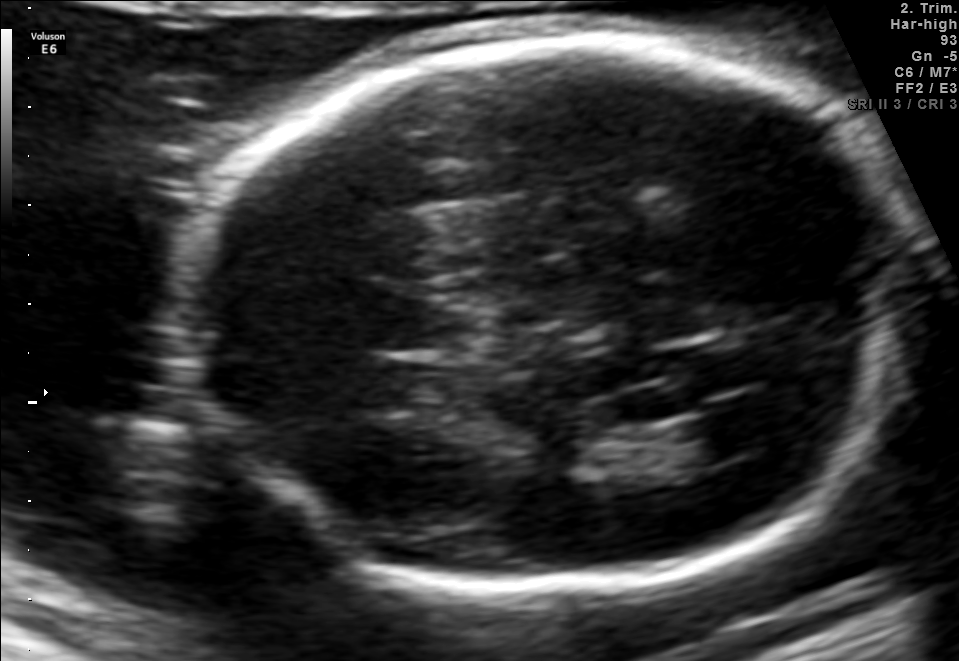
Fetal brain, trans-ventricular plane. Where is the fetal head?

Head bounding box: [159,31,932,606]